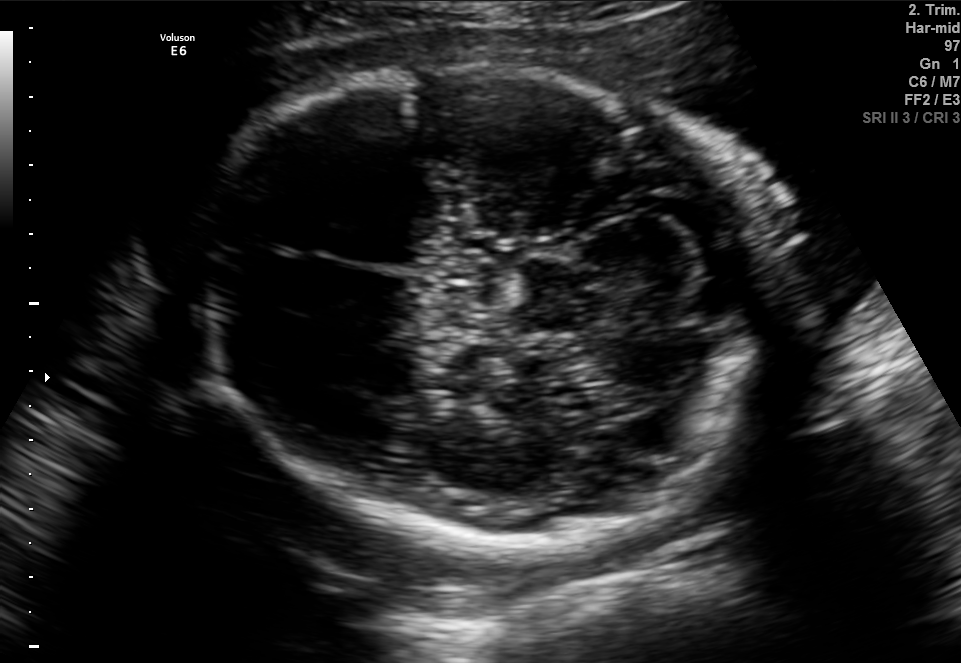
In this fetal brain, trans-cerebellum plane, give the bounding box of the fetal head.

[201,69,784,548]